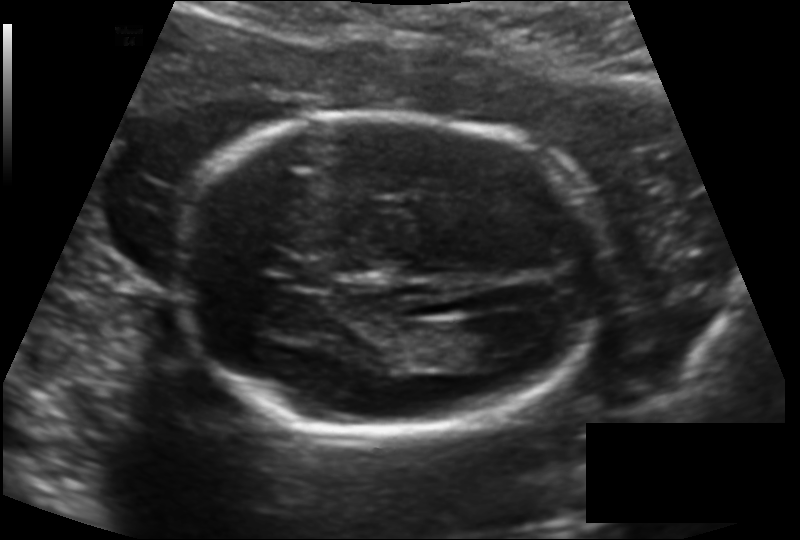
Estimate the fetal head circumference from this 2D ultrasound.

Head circumference: 170.4 mm (image width 110.7 mm).